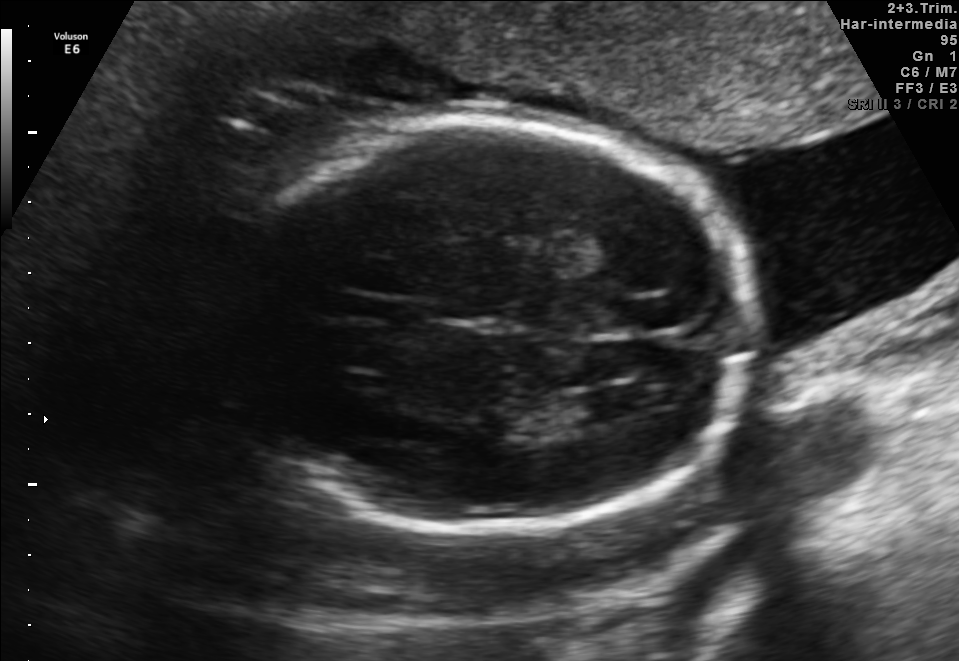
Fetal brain, trans-ventricular plane. Locate the lateral ventricle.

Lateral ventricle: [565,389,627,427]